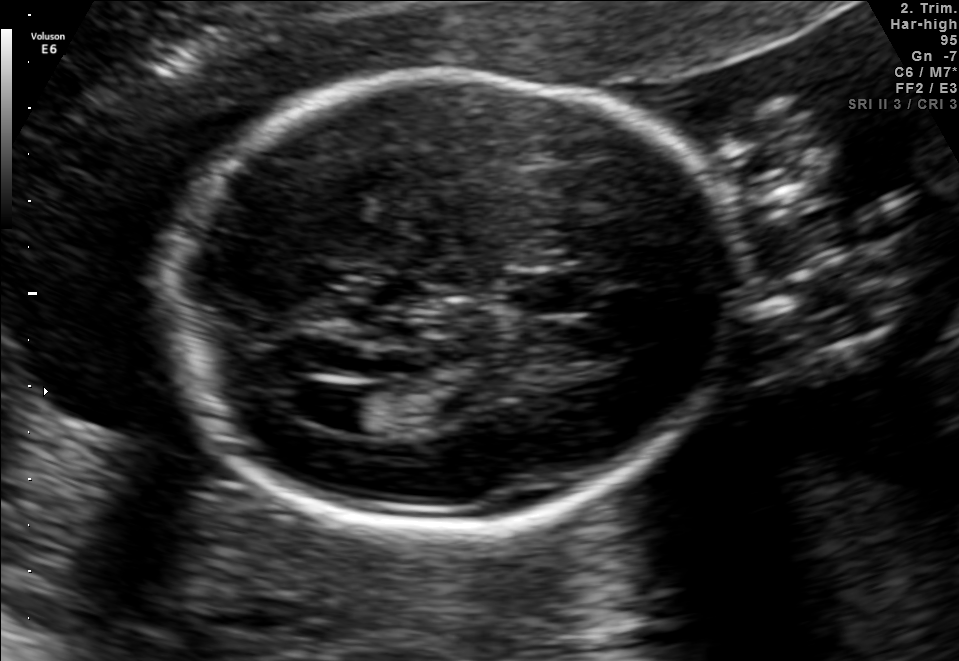
Fetal brain, trans-ventricular plane. Give [x1,y1,x2,y2] bounding boxes for each visible structure among: fetal head, CSP, LV.

Head: [157,64,754,537]
CSP: [497,267,601,321]
Lateral ventricle: [272,372,379,436]